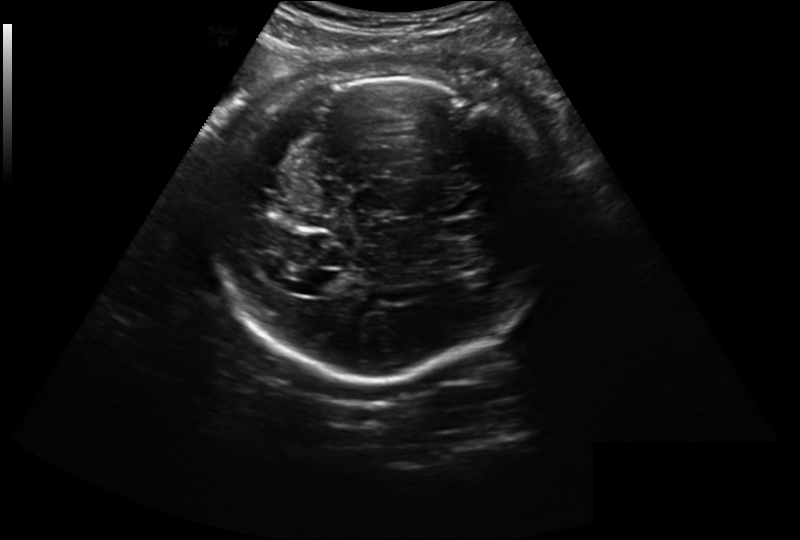
What is the fetal head circumference? Image width is 208.4 mm.

278.1 mm